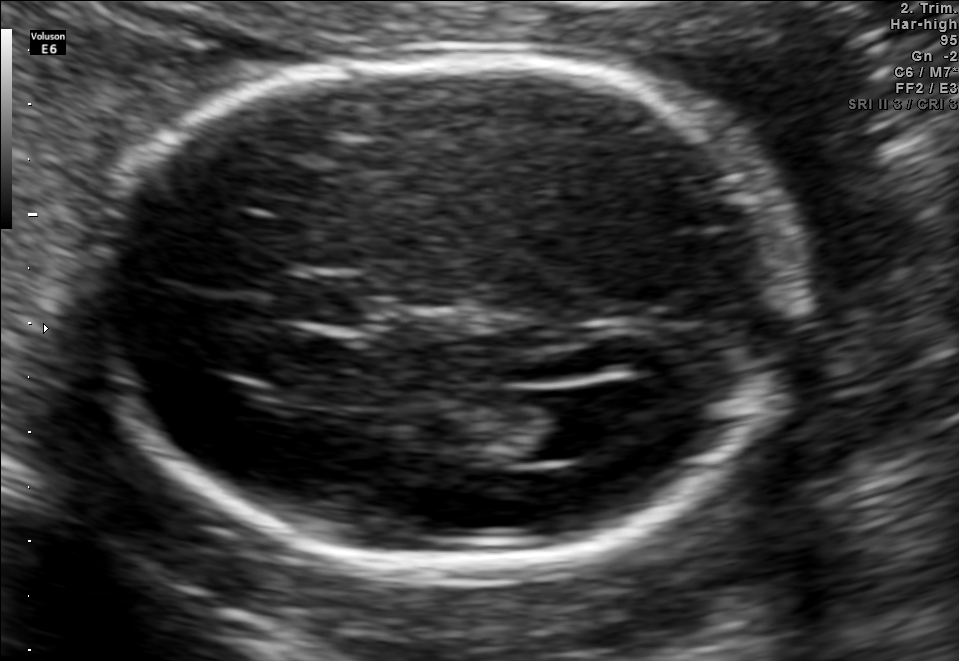
Fetal brain, trans-ventricular plane. Locate the fetal head and, if visible, the cavum septum pellucidum (CSP) and lateral ventricle (LV). Give bounding boxes as [x1,y1,x2,y2].

Head: [78,45,819,578]
CSP: [288,275,364,325]
Lateral ventricle: [518,386,629,462]